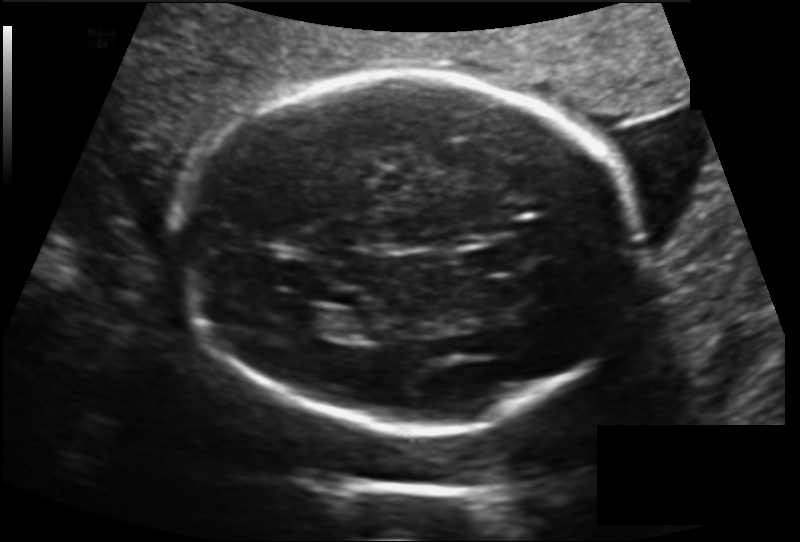
Fetal head ultrasound. Image width: 127.7 mm. Give [x1,y1,x2,y2] bounding boxes for each visible structure among: fetal head, CSP, LV.

Head: [175,71,645,421]
CSP: [458,238,521,282]
Lateral ventricle: [285,305,343,337]